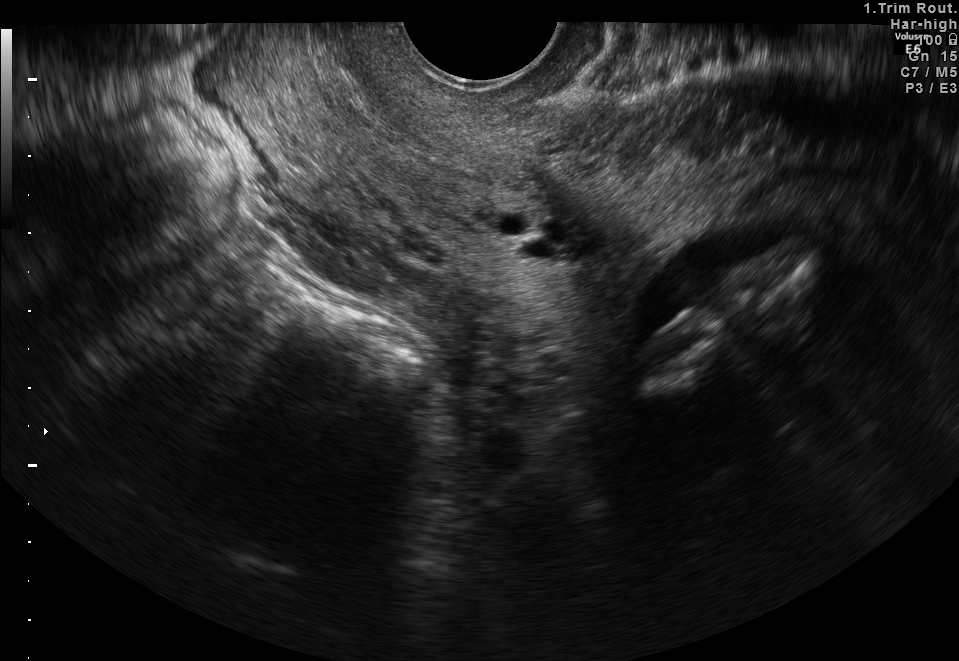
Classify this ultrasound image as one of these — fetal abdomen, fetal brain, fetal femur, fetal thorax, maternal cervix, or other. If it's fetal brain and one of the three standard brain planes (trans-thalamic, trans-cerebellum, trans-ventricular), name which.

Maternal cervix